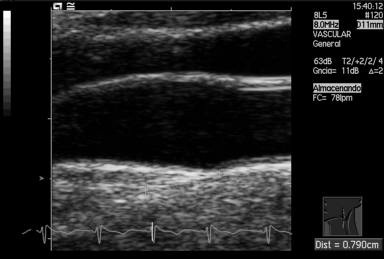
Identify the standard plane in this ultrasound image: fetal abdomen, fetal brain, fetal femur, fetal thorax, maternal cervix, or other. If it's fetal brain and one of the three standard brain planes (trans-thalamic, trans-cerebellum, trans-ventricular), name which.

Other